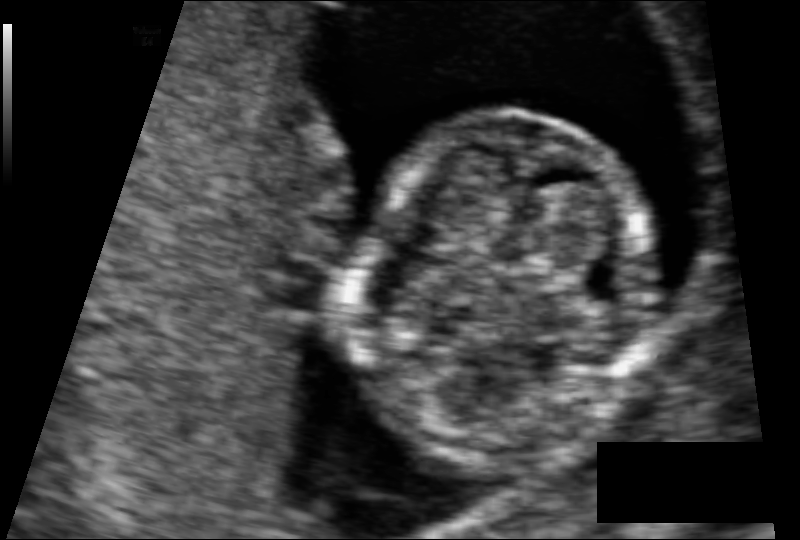
Measure the fetal head circumference shown in this ultrasound image. Image width: 58.9 mm.

Head circumference: 79.0 mm.